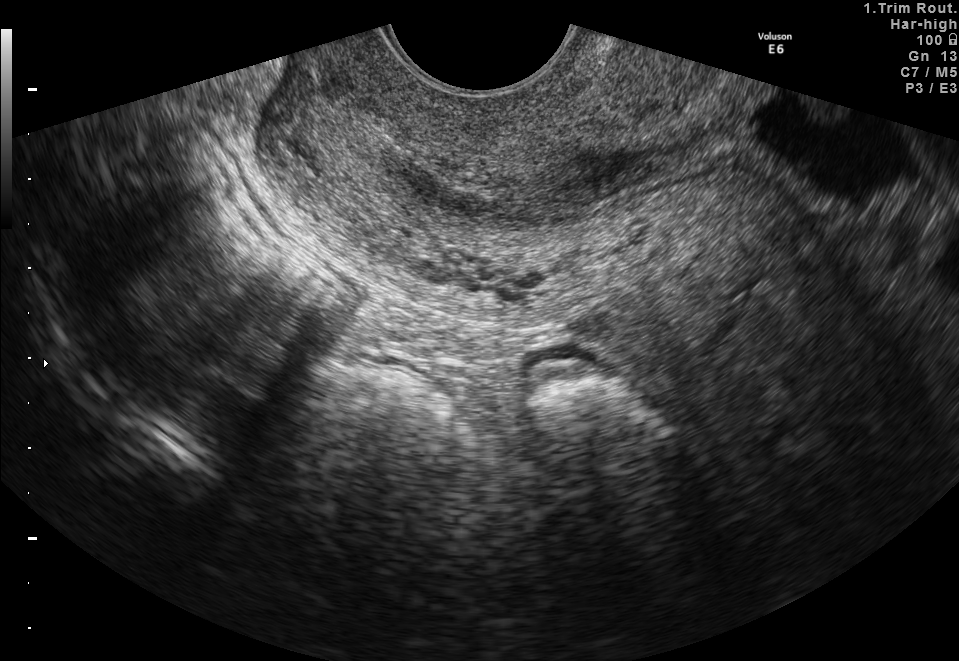
This is a 2D ultrasound frame. Does it show fetal abdomen, fetal brain, fetal femur, fetal thorax, maternal cervix, or other? If it's fetal brain and one of the three standard brain planes (trans-thalamic, trans-cerebellum, trans-ventricular), name which.

Maternal cervix